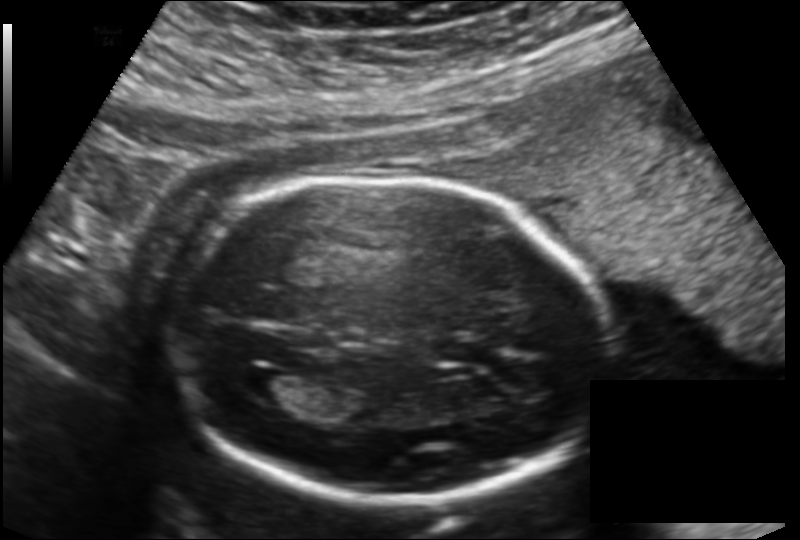
In this fetal head ultrasound, give the bounding box of the lateral ventricle. Image width: 120.4 mm.

[232,363,302,409]